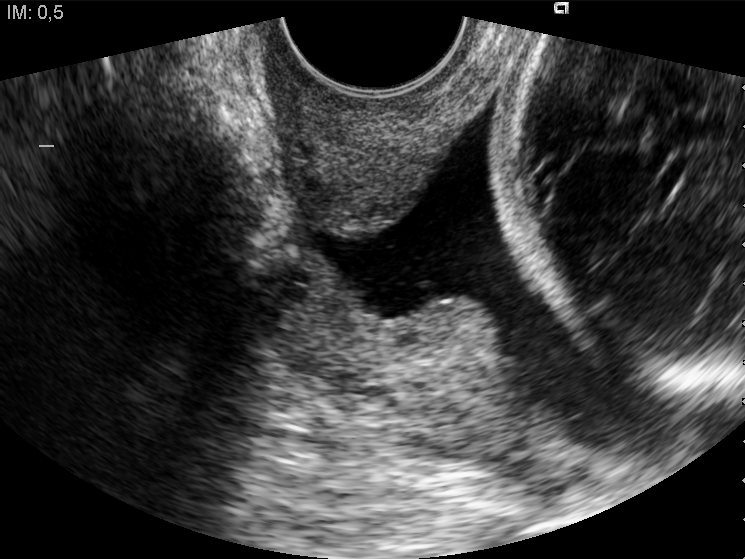
Classify this ultrasound image as one of these — fetal abdomen, fetal brain, fetal femur, fetal thorax, maternal cervix, or other. If it's fetal brain and one of the three standard brain planes (trans-thalamic, trans-cerebellum, trans-ventricular), name which.

Maternal cervix